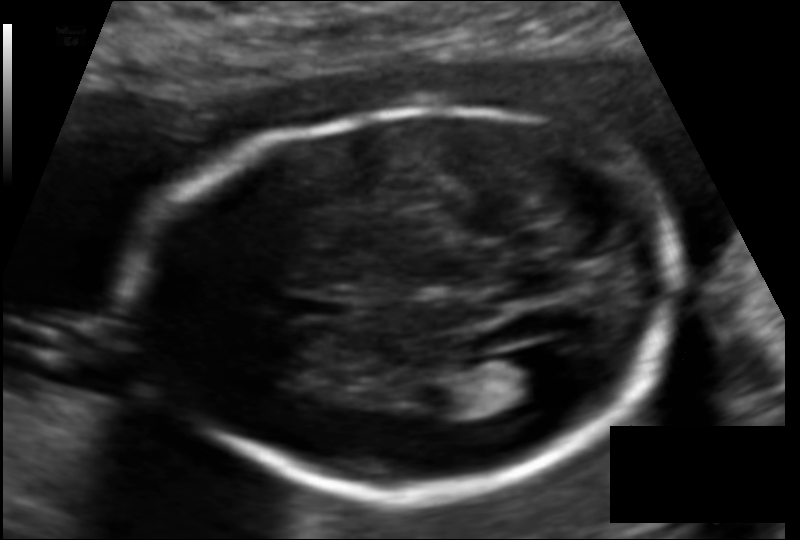
In this fetal head ultrasound, give the bounding box of the fetal head. Image width: 91.1 mm.

[158,109,680,492]